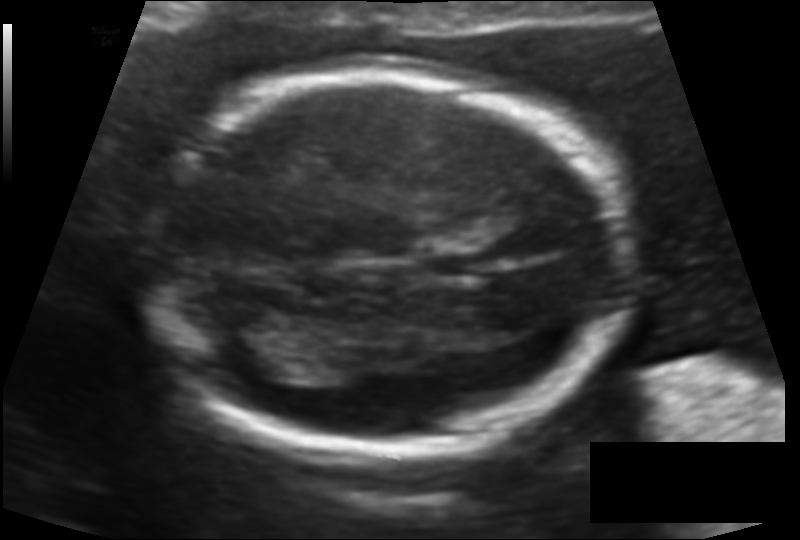
Fetal head ultrasound. Image width: 92.6 mm. Where is the fetal head?

Head bounding box: [139,69,622,449]